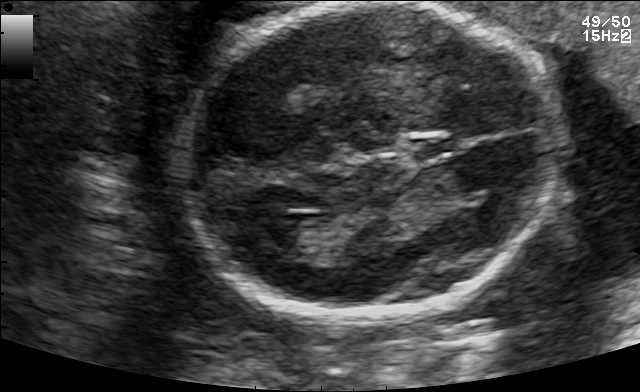
Fetal brain, trans-ventricular plane. Give [x1,y1,x2,y2] bounding boxes for each visible structure among: fetal head, CSP, LV.

Head: [168,1,566,329]
CSP: [407,133,462,162]